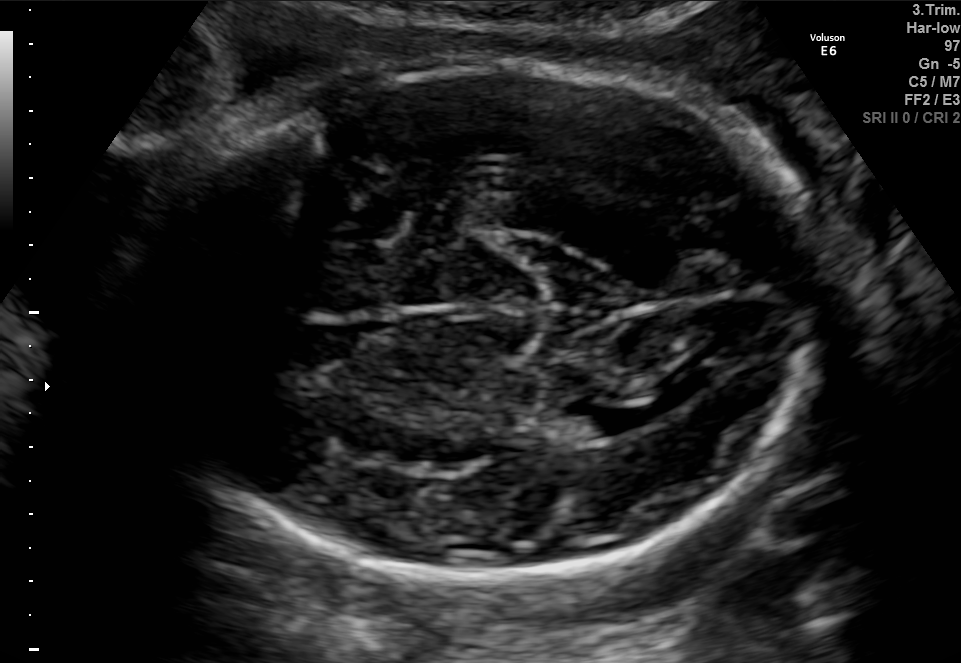
Fetal brain, trans-thalamic plane. Where is the fetal head?

Head bounding box: [129,50,846,583]